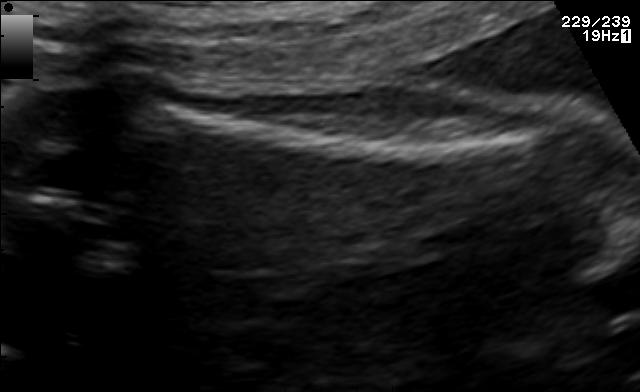
This is a 2D ultrasound frame. Does it show fetal abdomen, fetal brain, fetal femur, fetal thorax, maternal cervix, or other? If it's fetal brain and one of the three standard brain planes (trans-thalamic, trans-cerebellum, trans-ventricular), name which.

Fetal femur